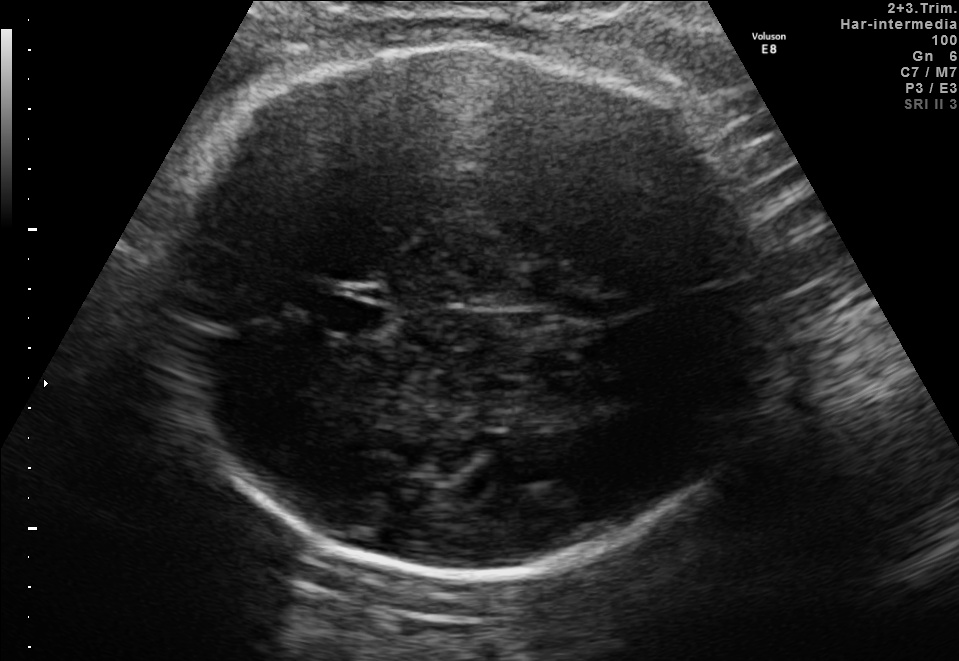
In this fetal brain, trans-thalamic plane, give the bounding box of the cavum septum pellucidum.

[322,292,384,340]